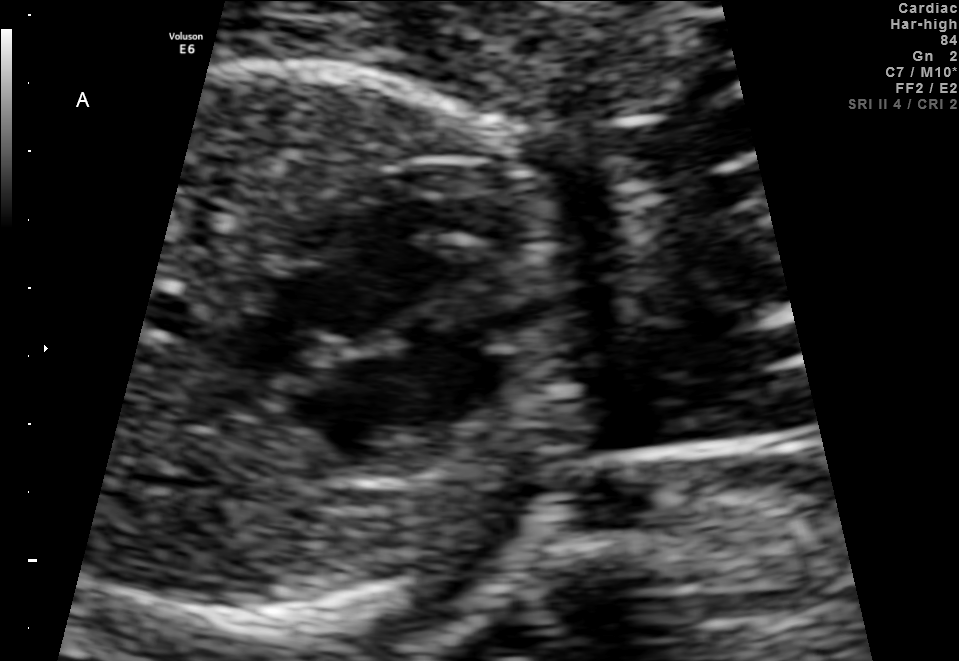
Which standard ultrasound plane is shown: fetal abdomen, fetal brain, fetal femur, fetal thorax, maternal cervix, or other? If it's fetal brain and one of the three standard brain planes (trans-thalamic, trans-cerebellum, trans-ventricular), name which.

Fetal thorax